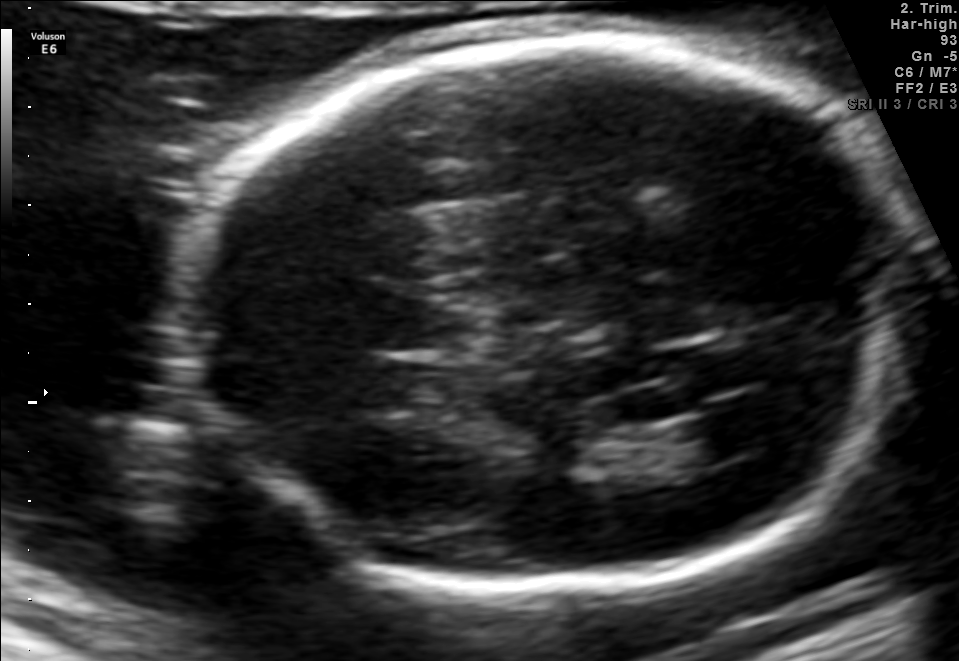
In this fetal brain, trans-ventricular plane, give the bounding box of the cavum septum pellucidum.

[366,293,485,359]